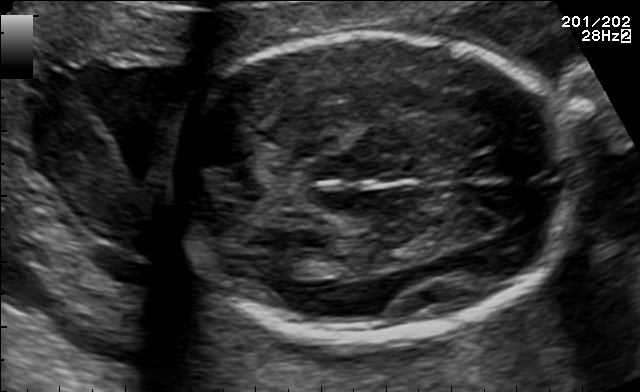
In this fetal brain, trans-thalamic plane, give bounding boxes for the head outline, cavum septum pellucidum (CSP), and lateral ventricle (LV), where visible.

Head: [163,34,575,338]
Lateral ventricle: [271,249,325,278]